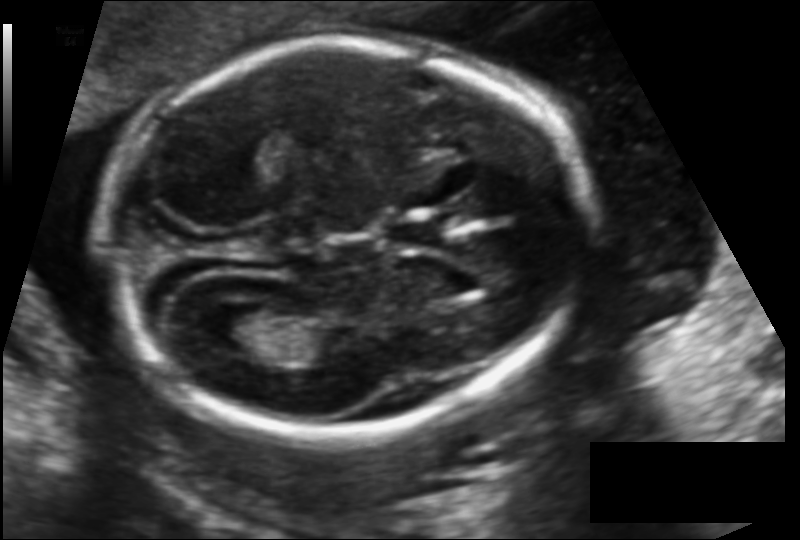
Measure the fetal head circumference shown in this ultrasound image. Image width: 98.7 mm.

Head circumference: 173.7 mm.